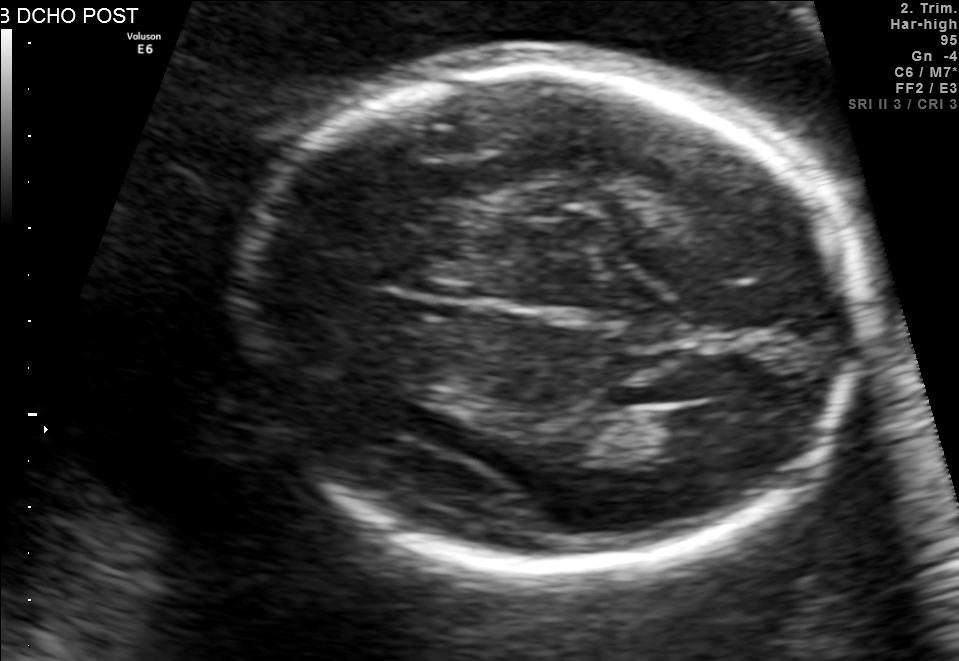
Fetal brain, trans-thalamic plane. Where is the fetal head?

Head bounding box: [239,66,856,573]